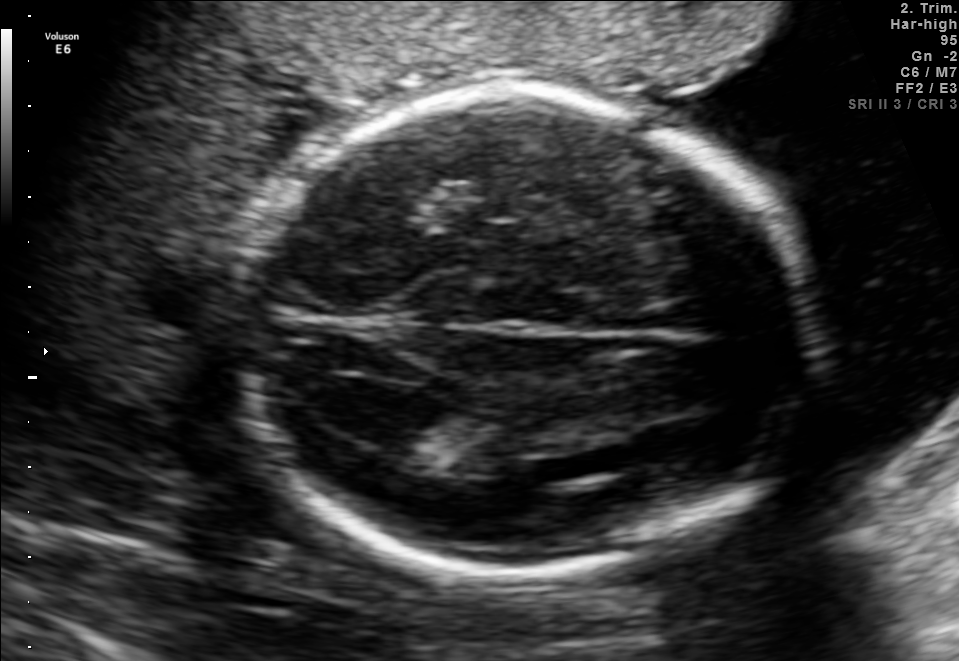
This is a 2D ultrasound frame. Does it show fetal abdomen, fetal brain, fetal femur, fetal thorax, maternal cervix, or other? If it's fetal brain and one of the three standard brain planes (trans-thalamic, trans-cerebellum, trans-ventricular), name which.

Fetal brain (trans-ventricular plane)